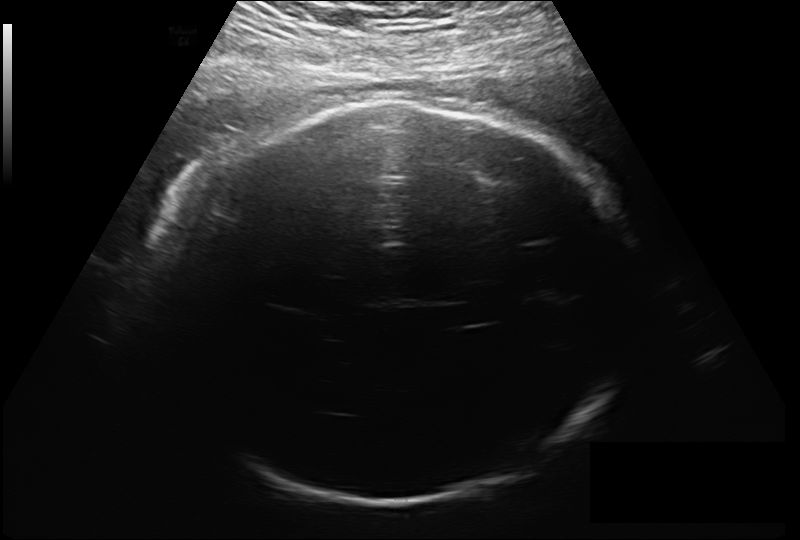
Fetal head ultrasound. Image width: 170.5 mm. Locate the fetal head and, if visible, the cavum septum pellucidum (CSP) and lateral ventricle (LV). Give bounding boxes as [x1,y1,x2,y2].

Head: [164,100,629,506]